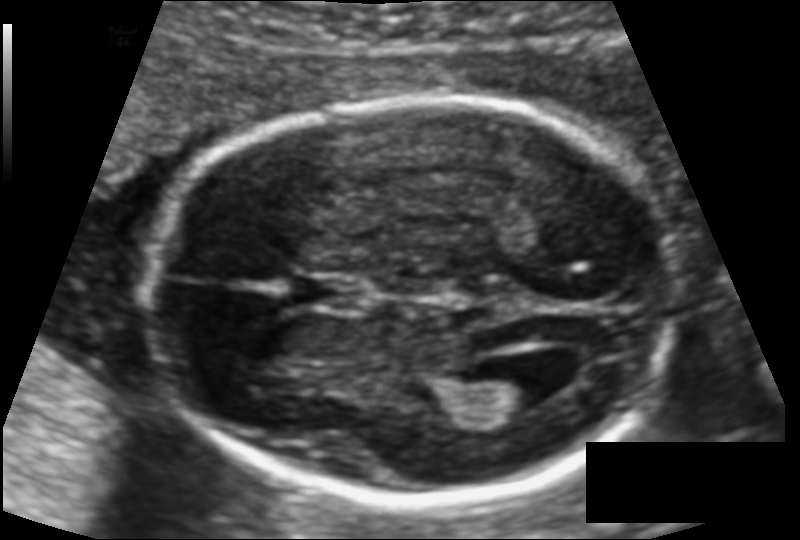
Fetal head ultrasound. Image width: 90.3 mm. Locate the cavum septum pellucidum.

CSP: [292,275,364,310]